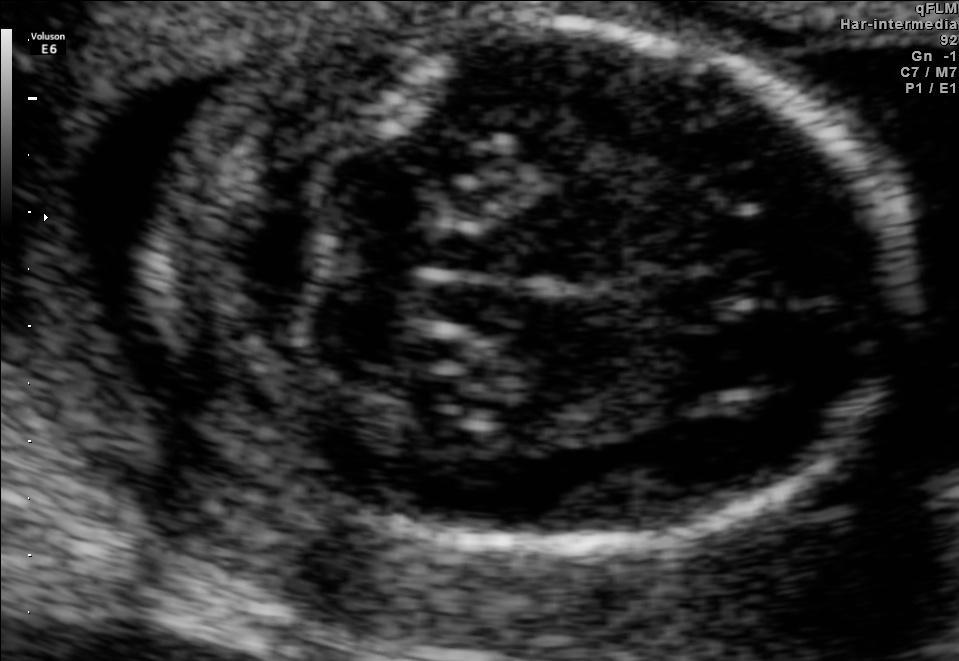
Fetal brain, trans-cerebellum plane. Locate the fetal head.

Head: [154,19,907,540]